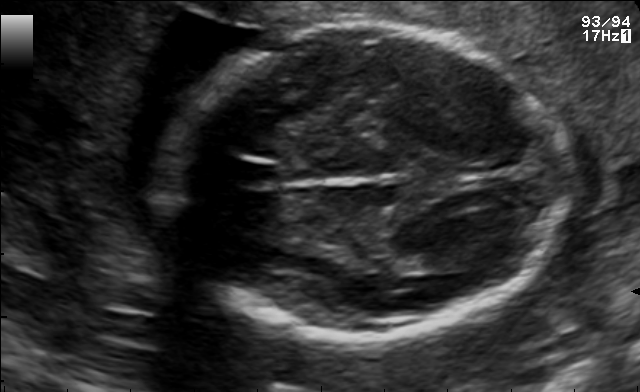
Fetal brain, trans-thalamic plane. Locate the fetal head and, if visible, the cavum septum pellucidum (CSP) and lateral ventricle (LV). Give bounding boxes as [x1,y1,x2,y2].

Head: [155,27,567,339]
CSP: [228,160,279,188]
Lateral ventricle: [419,248,475,274]